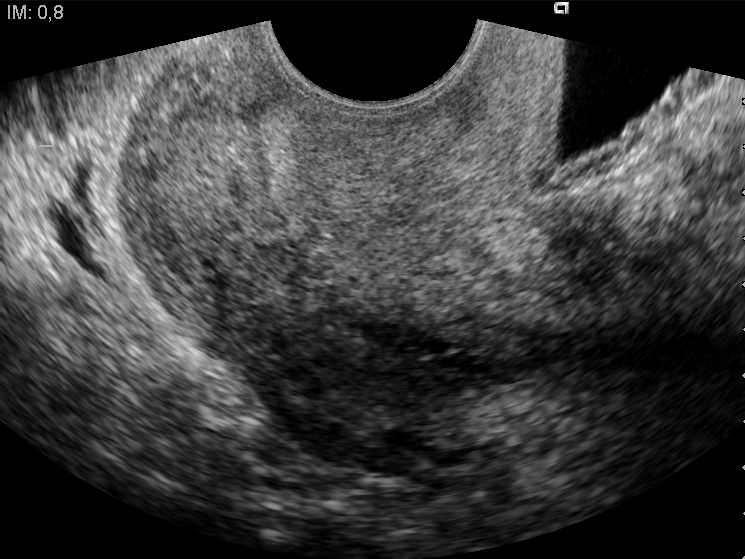
Classify this ultrasound image as one of these — fetal abdomen, fetal brain, fetal femur, fetal thorax, maternal cervix, or other. If it's fetal brain and one of the three standard brain planes (trans-thalamic, trans-cerebellum, trans-ventricular), name which.

Maternal cervix